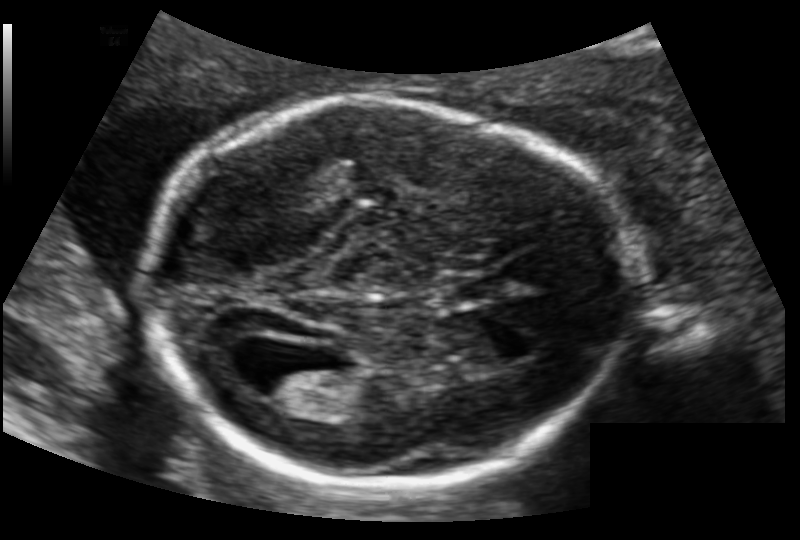
Measure the fetal head circumference shown in this ultrasound image. Image width: 100.7 mm.

Head circumference: 178.3 mm.